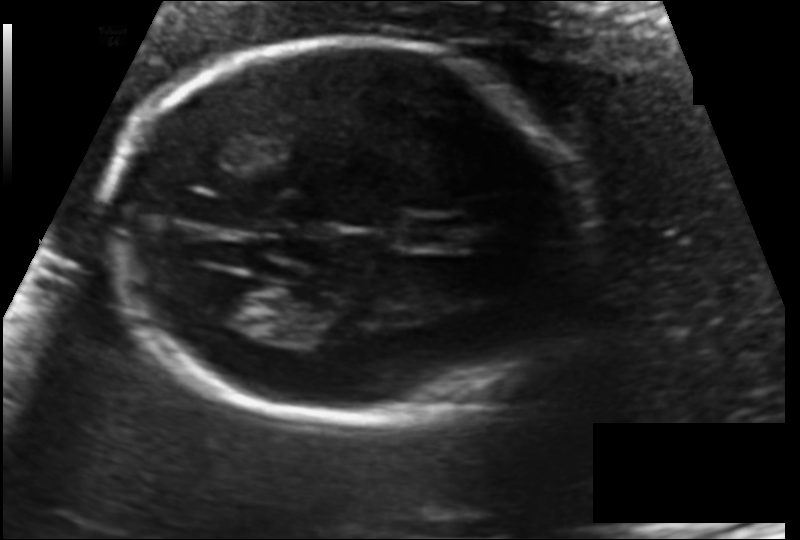
In this fetal head ultrasound, give the bounding box of the fetal head. Image width: 97.9 mm.

[109,39,577,421]